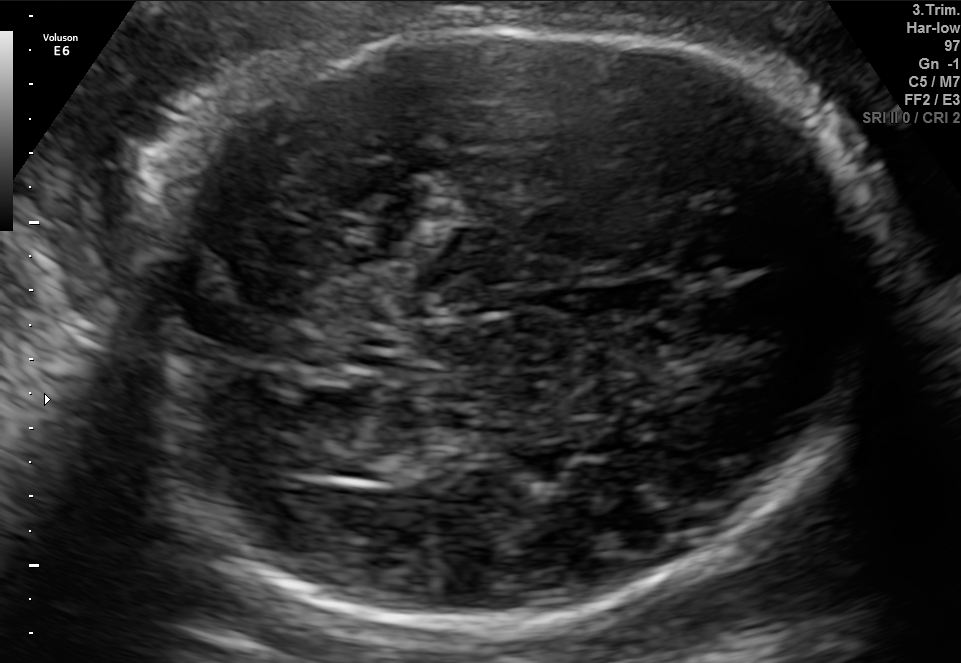
In this fetal brain, trans-thalamic plane, give bounding boxes for the head outline, cavum septum pellucidum (CSP), and lateral ventricle (LV), where visible.

Head: [146,24,879,631]
Lateral ventricle: [305,428,416,486]